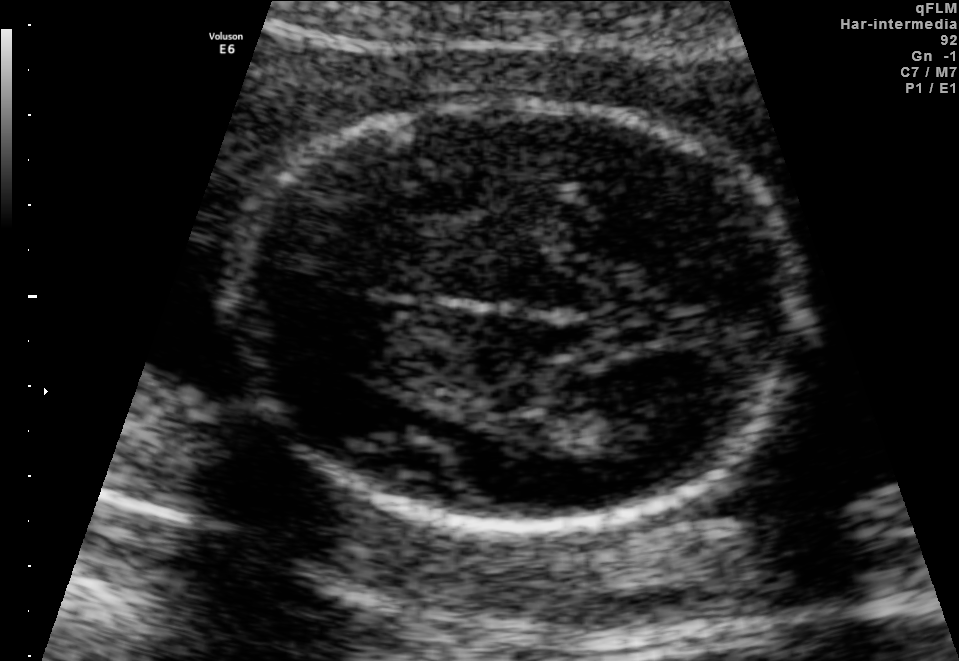
In this fetal brain, trans-thalamic plane, give the bounding box of the fetal head.

[231,98,802,527]